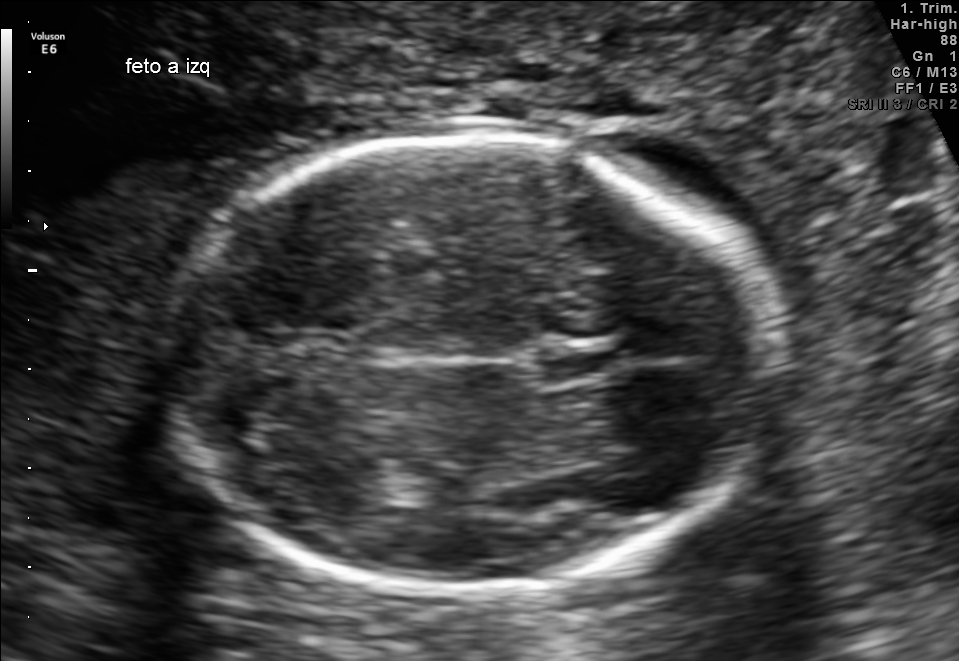
Fetal brain, trans-thalamic plane. Where is the fetal head?

Head bounding box: [163,137,780,590]